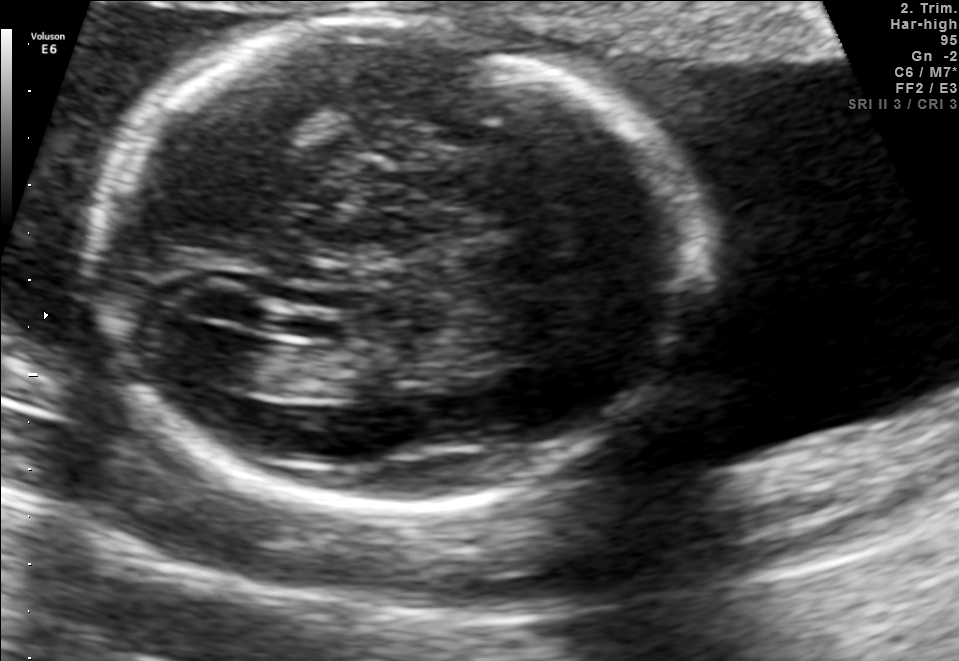
Fetal brain, trans-ventricular plane. Locate the lateral ventricle.

Lateral ventricle: [188,323,279,393]